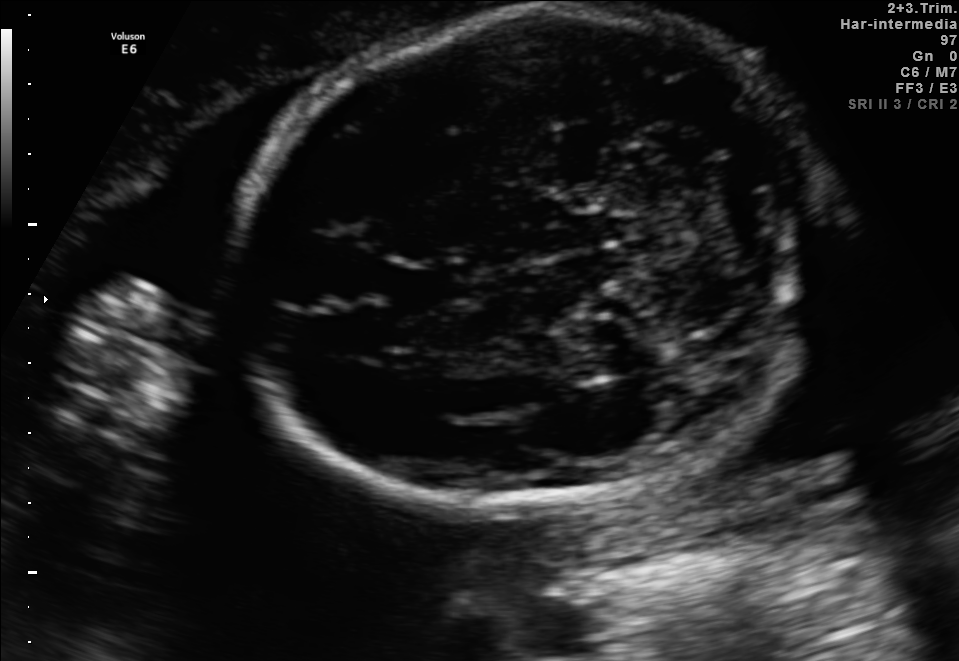
Fetal brain, trans-cerebellum plane. Locate the cavum septum pellucidum.

CSP: [394,260,472,313]